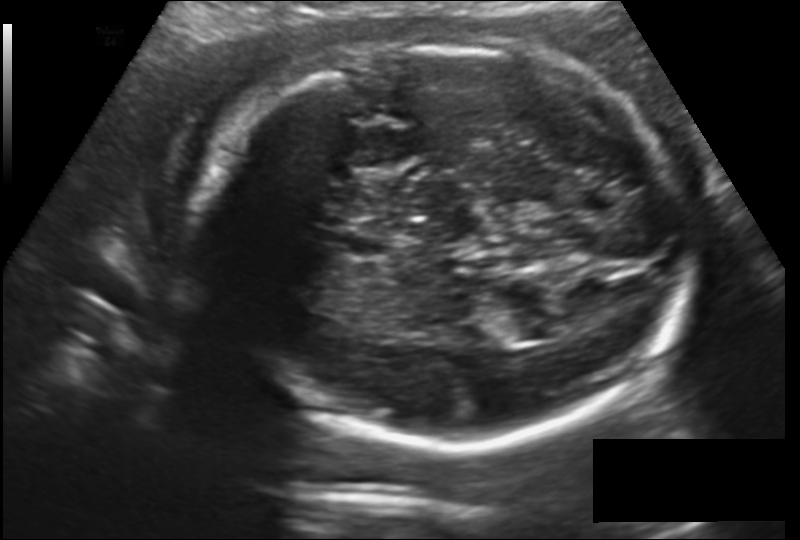
From this fetal ultrasound, estimate the head circumference (image width 142.0 mm).

Head circumference: 257.6 mm.